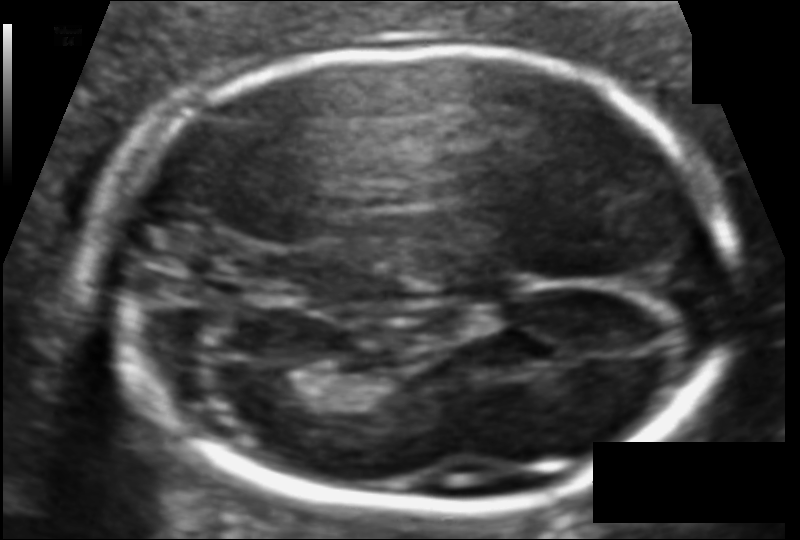
From this fetal ultrasound, estimate the head circumference (image width 76.5 mm).

Head circumference: 170.9 mm.